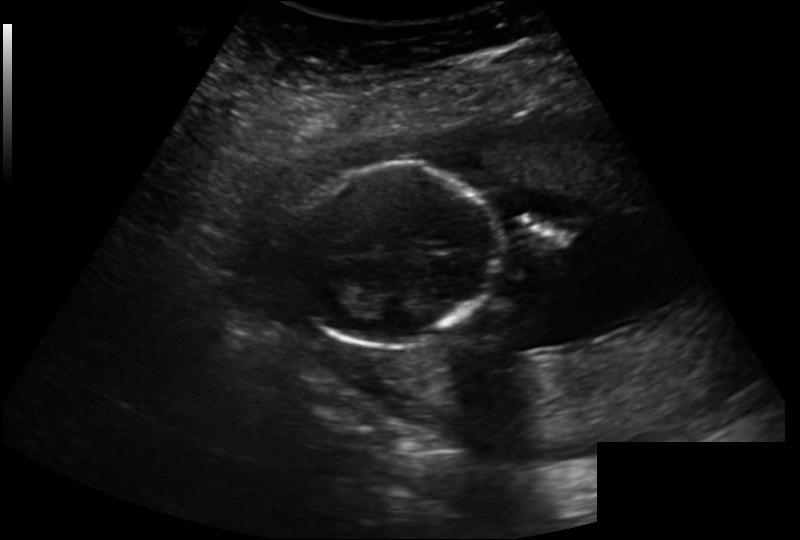
What is the fetal head circumference? Image width is 161.6 mm.

134.0 mm